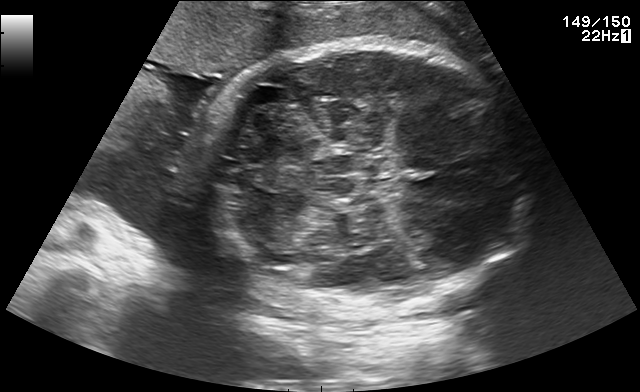
Fetal brain, trans-cerebellum plane. Give [x1,y1,x2,y2] bounding boxes for each visible structure among: fetal head, CSP, LV.

Head: [202,41,528,308]